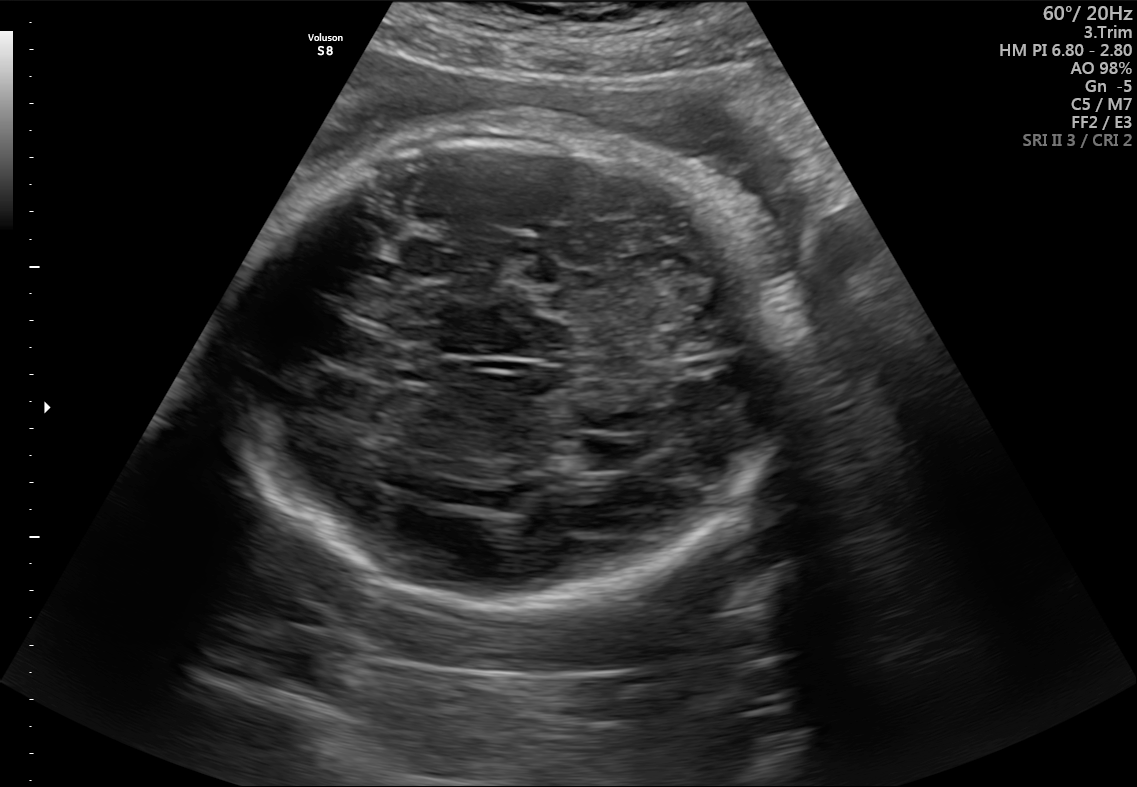
Fetal brain, trans-thalamic plane. Where is the lateral ventricle?

Lateral ventricle bounding box: [571,435,631,471]